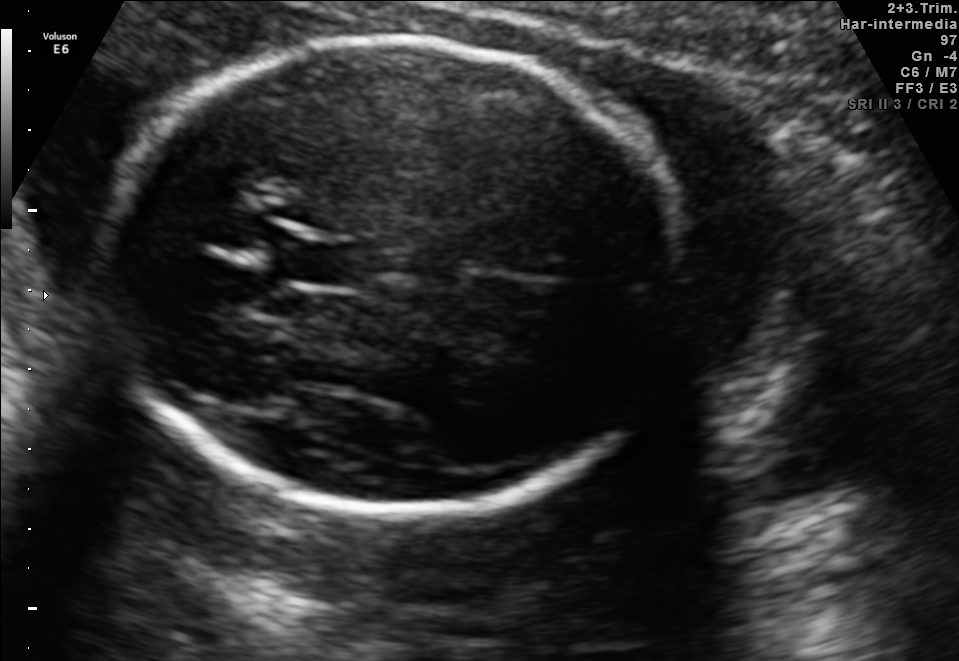
Identify the standard plane in this ultrasound image: fetal abdomen, fetal brain, fetal femur, fetal thorax, maternal cervix, or other. If it's fetal brain and one of the three standard brain planes (trans-thalamic, trans-cerebellum, trans-ventricular), name which.

Fetal brain (trans-thalamic plane)